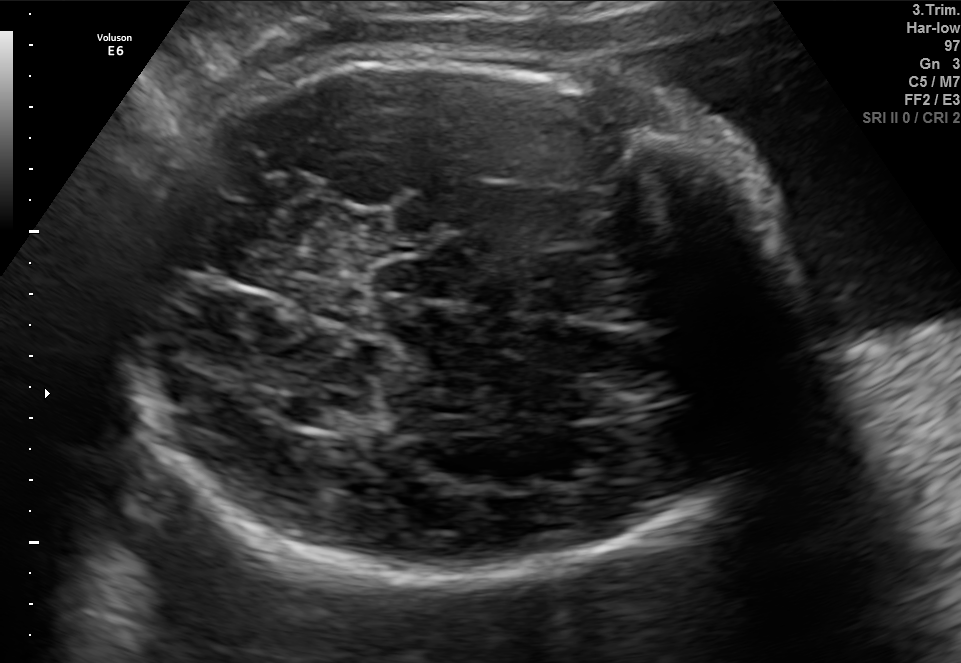
Fetal brain, trans-thalamic plane. Give [x1,y1,x2,y2] bounding boxes for each visible structure among: fetal head, CSP, LV.

Head: [107,45,804,584]